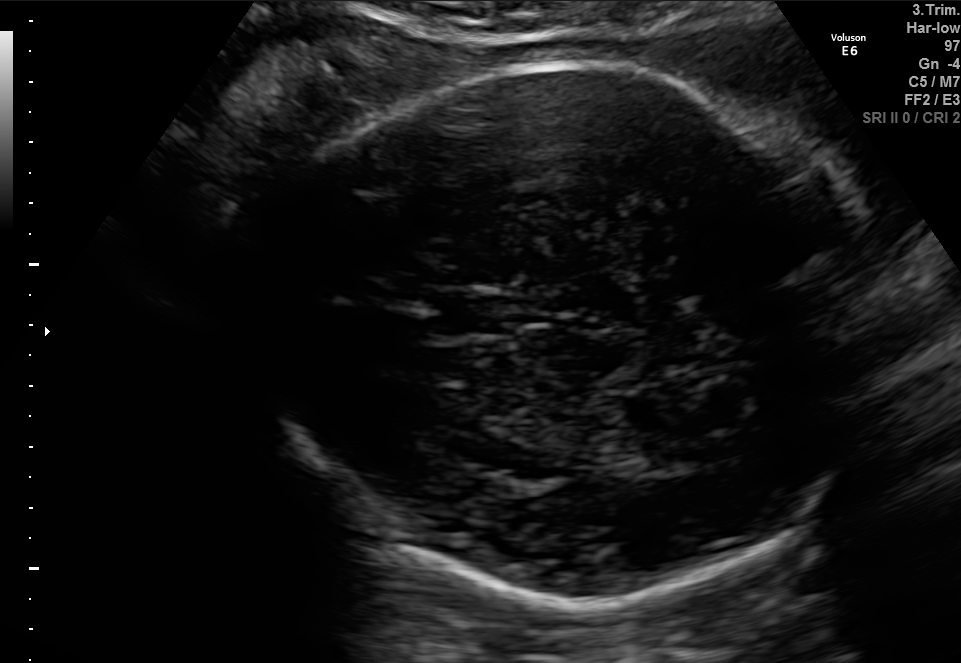
Fetal brain, trans-thalamic plane. Locate the fetal head.

Head: [244,60,882,605]